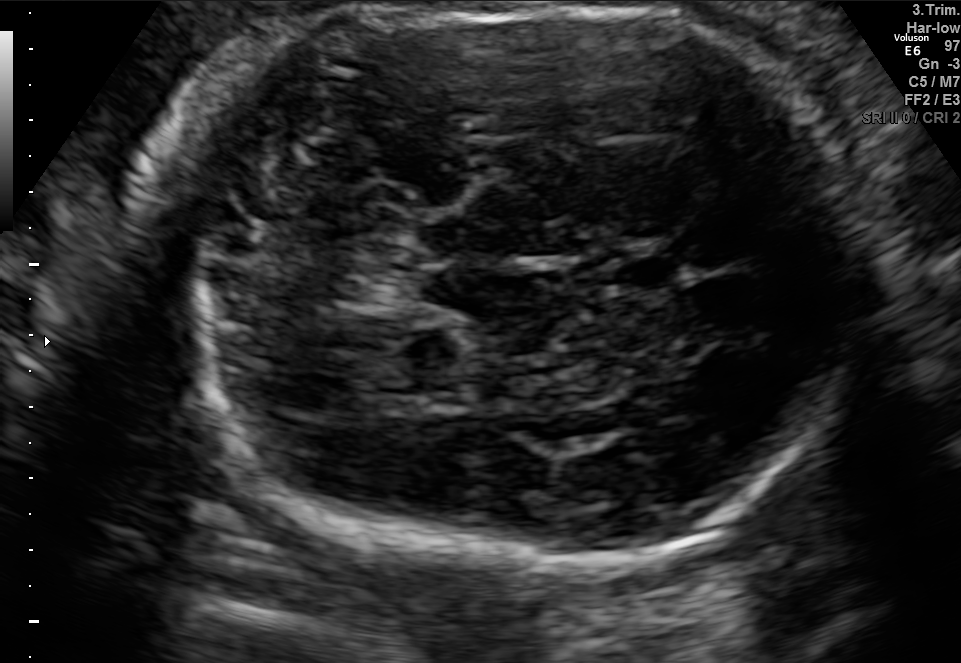
Fetal brain, trans-cerebellum plane. Locate the fetal head and, if visible, the cavum septum pellucidum (CSP) and lateral ventricle (LV). Give bounding boxes as [x1,y1,x2,y2].

Head: [160,8,879,563]
CSP: [601,242,693,305]